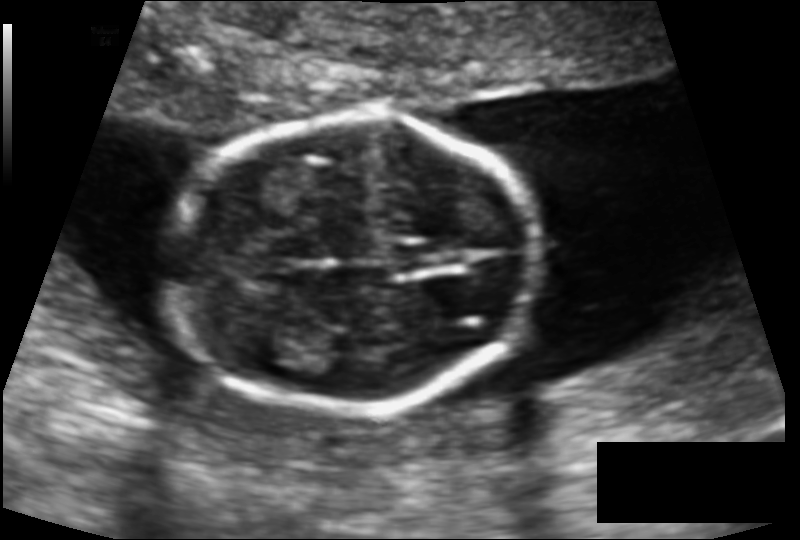
What is the fetal head circumference? Image width is 89.5 mm.

122.0 mm